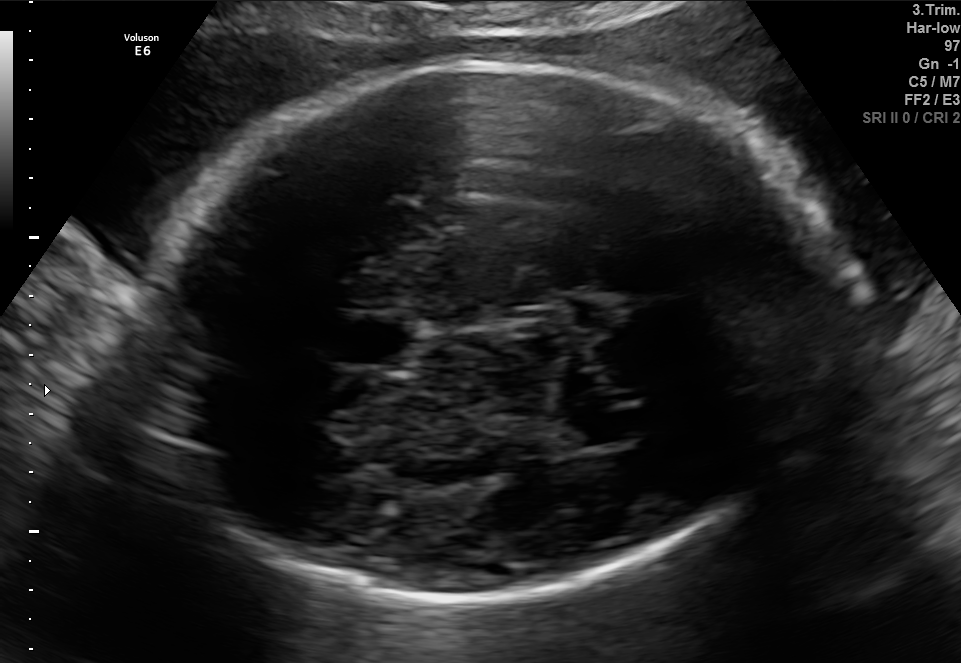
In this fetal brain, trans-thalamic plane, give bounding boxes for the head outline, cavum septum pellucidum (CSP), and lateral ventricle (LV), where visible.

Head: [138,61,847,596]
CSP: [337,317,408,366]
Lateral ventricle: [562,406,644,449]